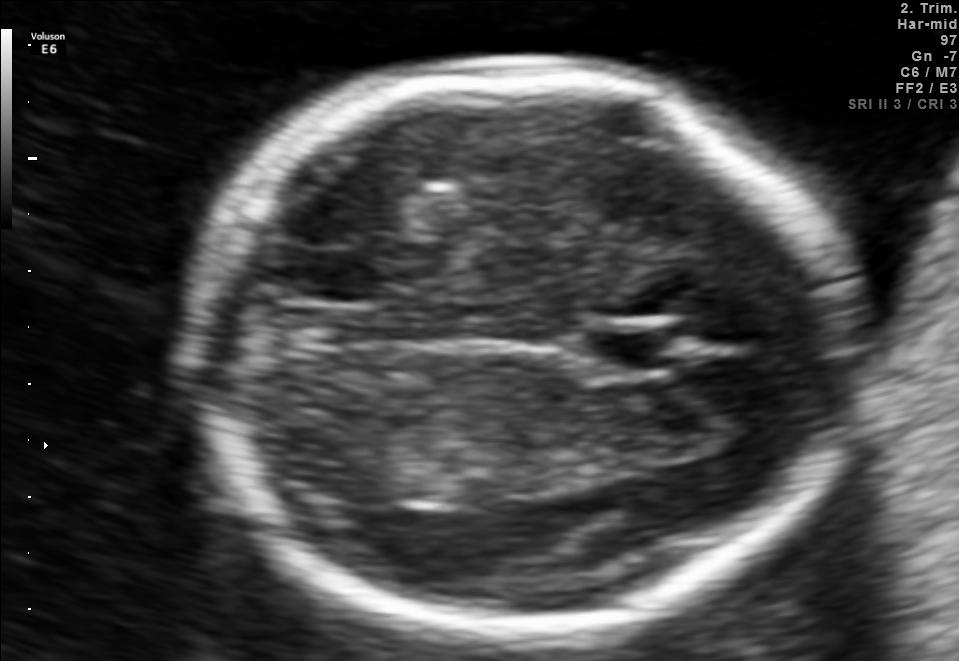
Fetal brain, trans-thalamic plane. Locate the fetal head and, if visible, the cavum septum pellucidum (CSP) and lateral ventricle (LV). Give bounding boxes as [x1,y1,x2,y2].

Head: [187,66,852,647]
CSP: [590,323,686,376]